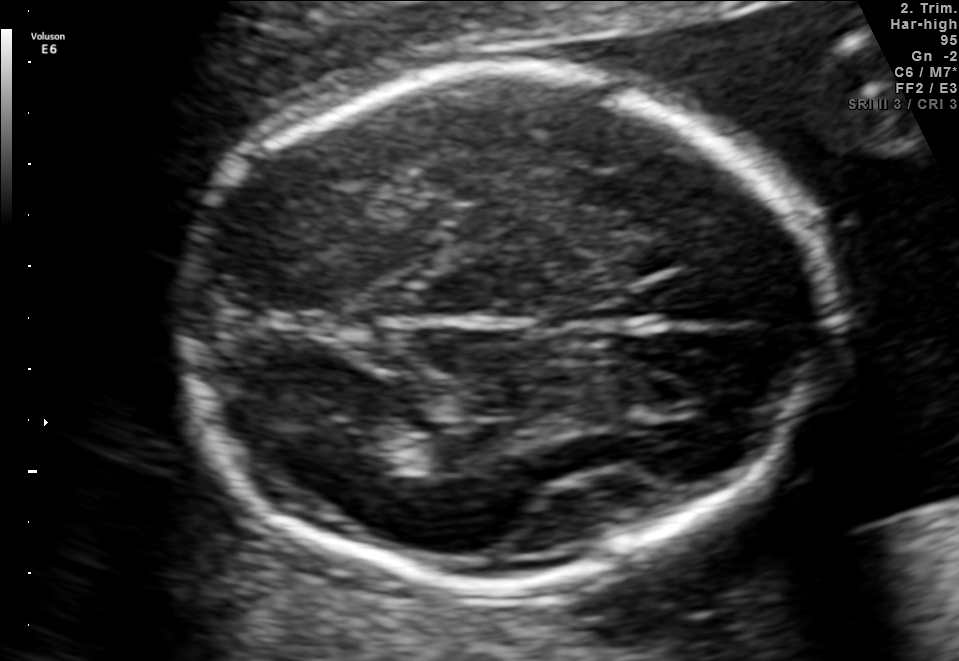
In this fetal brain, trans-thalamic plane, give the bounding box of the fetal head.

[177,71,828,582]